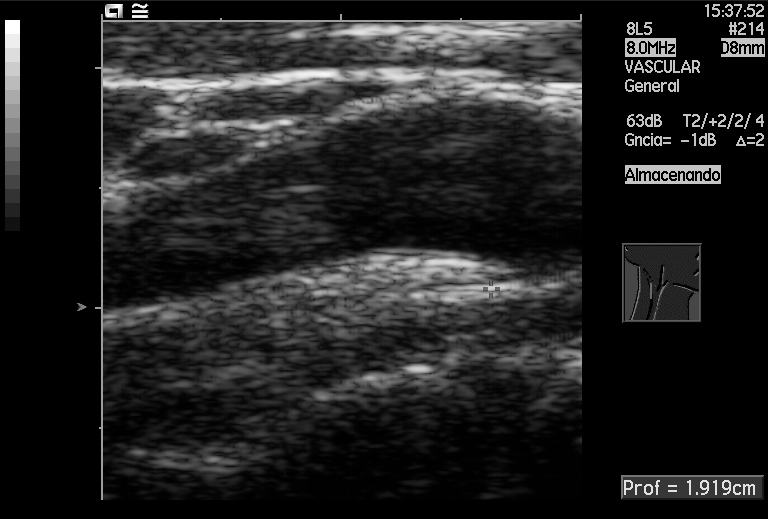
Classify this ultrasound image as one of these — fetal abdomen, fetal brain, fetal femur, fetal thorax, maternal cervix, or other. If it's fetal brain and one of the three standard brain planes (trans-thalamic, trans-cerebellum, trans-ventricular), name which.

Other